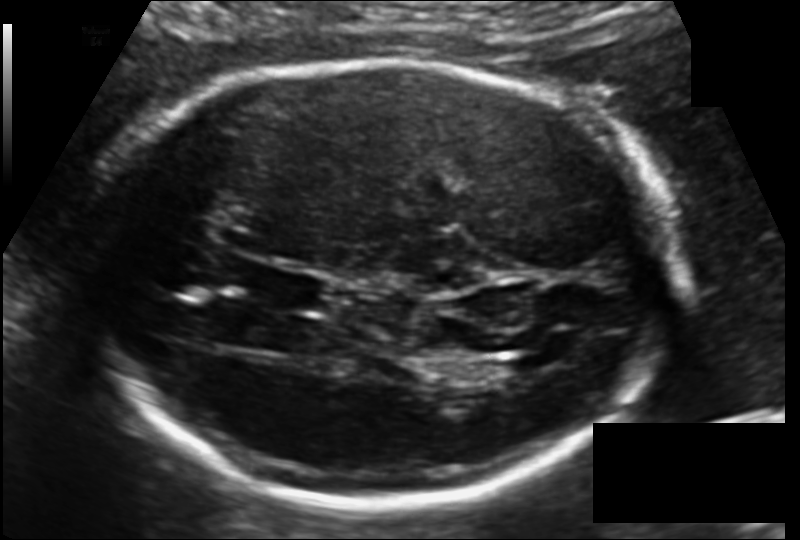
In this fetal head ultrasound, give the bounding box of the lateral ventricle. Image width: 107.8 mm.

[499,348,555,380]